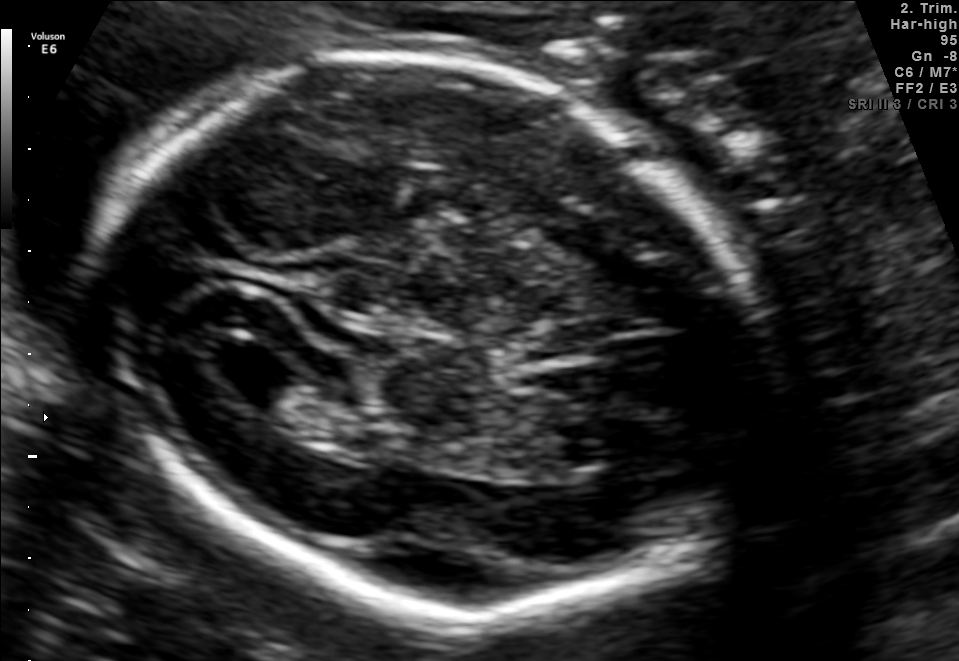
Fetal brain, trans-ventricular plane. Locate the fetal head and, if visible, the cavum septum pellucidum (CSP) and lateral ventricle (LV). Give bounding boxes as [x1,y1,x2,y2].

Head: [71,37,788,634]
Lateral ventricle: [200,320,306,420]